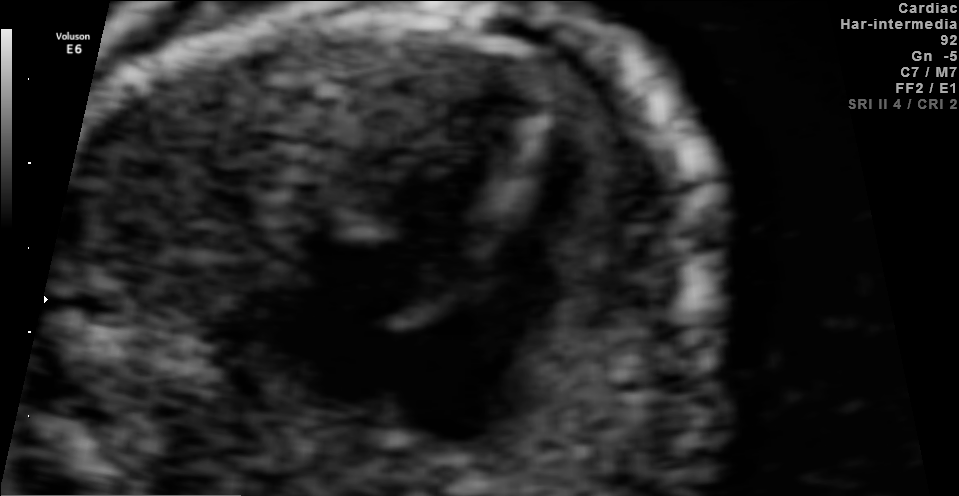
This is a 2D ultrasound frame. Does it show fetal abdomen, fetal brain, fetal femur, fetal thorax, maternal cervix, or other? If it's fetal brain and one of the three standard brain planes (trans-thalamic, trans-cerebellum, trans-ventricular), name which.

Fetal thorax